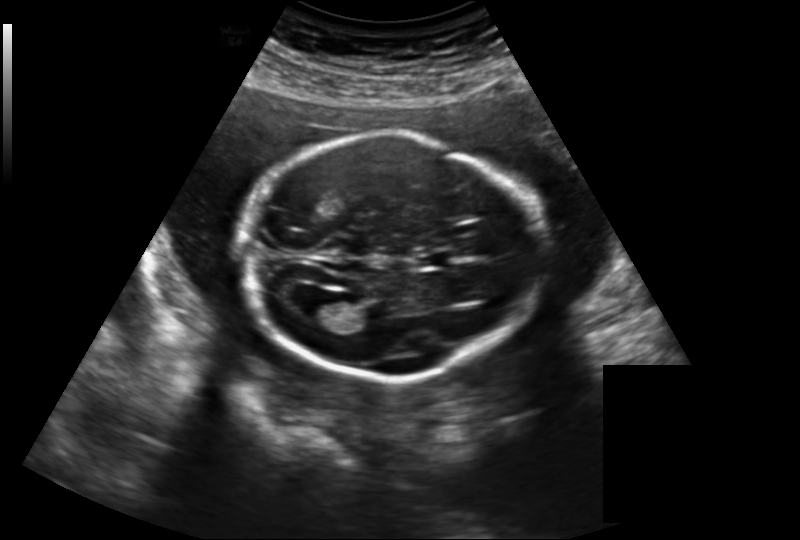
Estimate the fetal head circumference from this 2D ultrasound.

Head circumference: 195.9 mm (image width 175.2 mm).